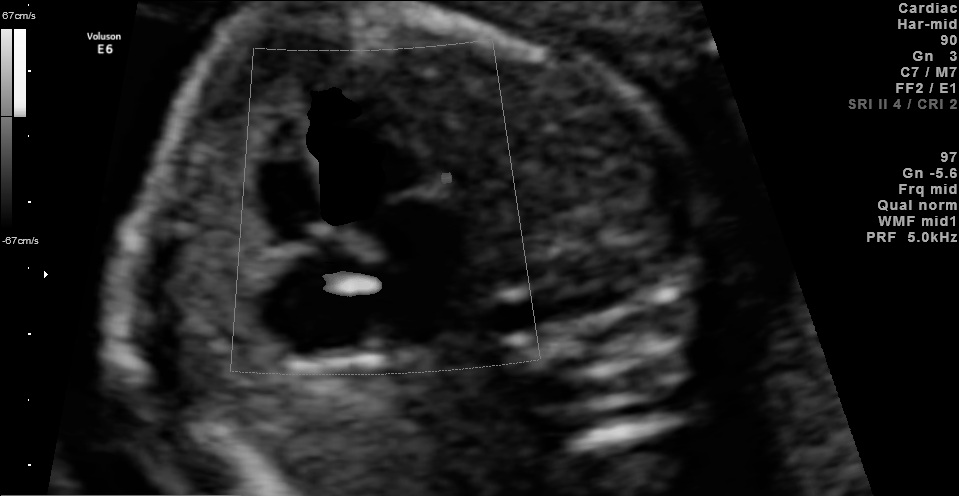
Classify this ultrasound image as one of these — fetal abdomen, fetal brain, fetal femur, fetal thorax, maternal cervix, or other. If it's fetal brain and one of the three standard brain planes (trans-thalamic, trans-cerebellum, trans-ventricular), name which.

Other